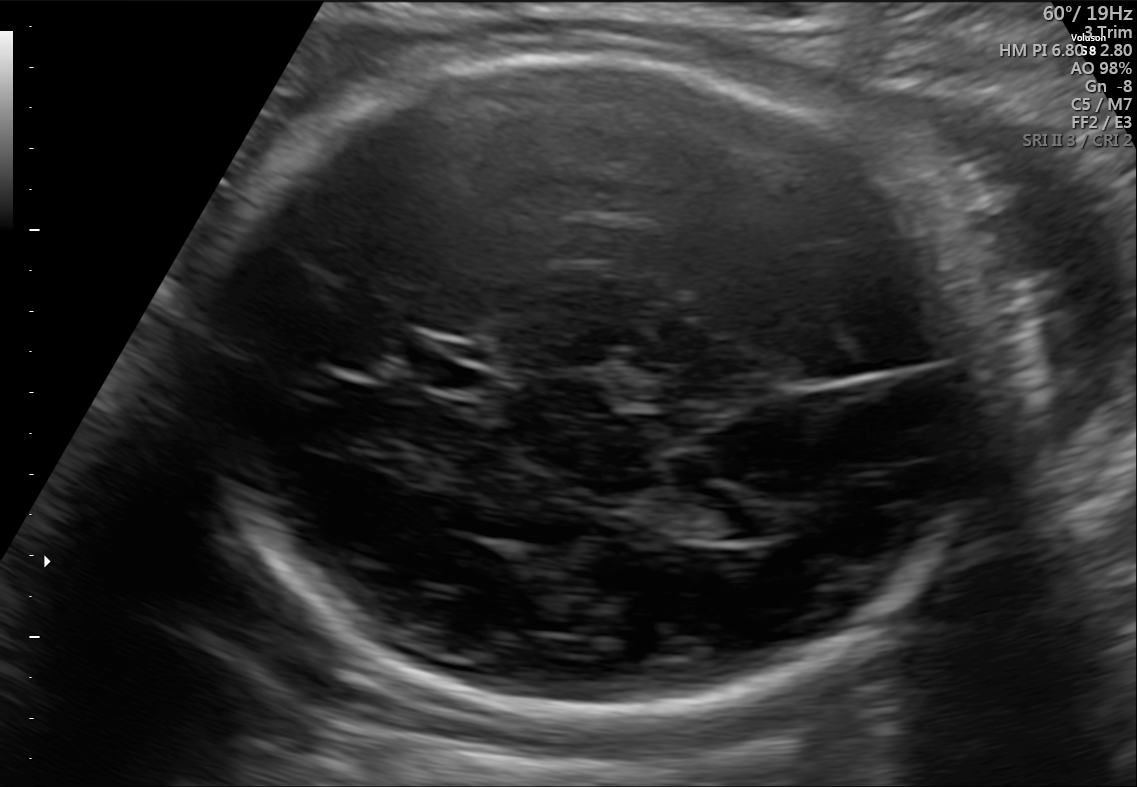
In this fetal brain, trans-ventricular plane, give the bounding box of the lateral ventricle.

[703,506,782,540]